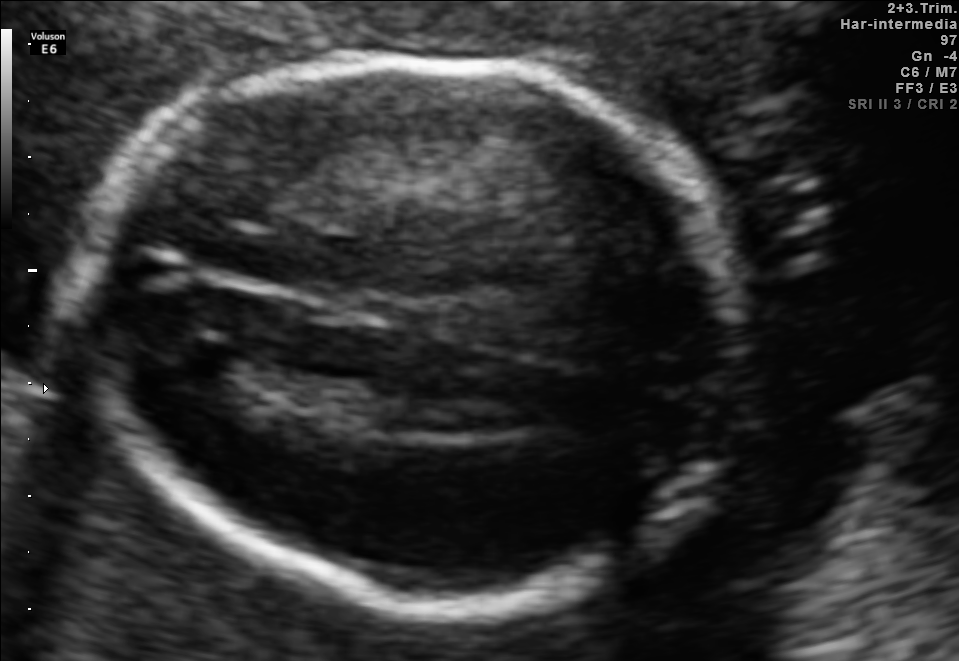
Fetal brain, trans-thalamic plane. Where is the fetal head?

Head bounding box: [82,58,745,605]